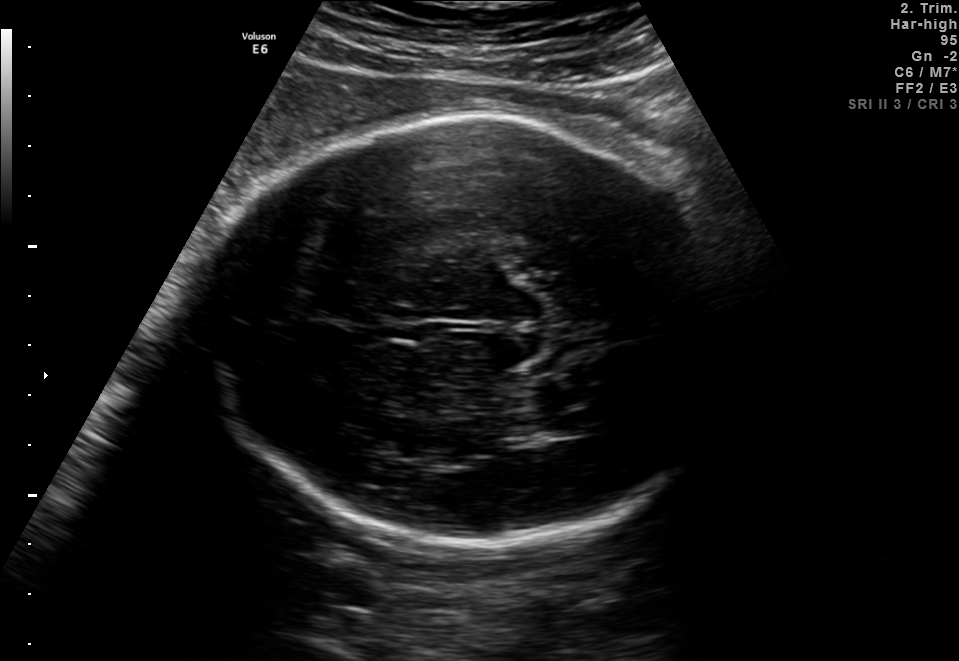
Fetal brain, trans-thalamic plane. Locate the fetal head and, if visible, the cavum septum pellucidum (CSP) and lateral ventricle (LV). Give bounding boxes as [x1,y1,x2,y2].

Head: [203,115,738,546]
Lateral ventricle: [538,409,605,441]